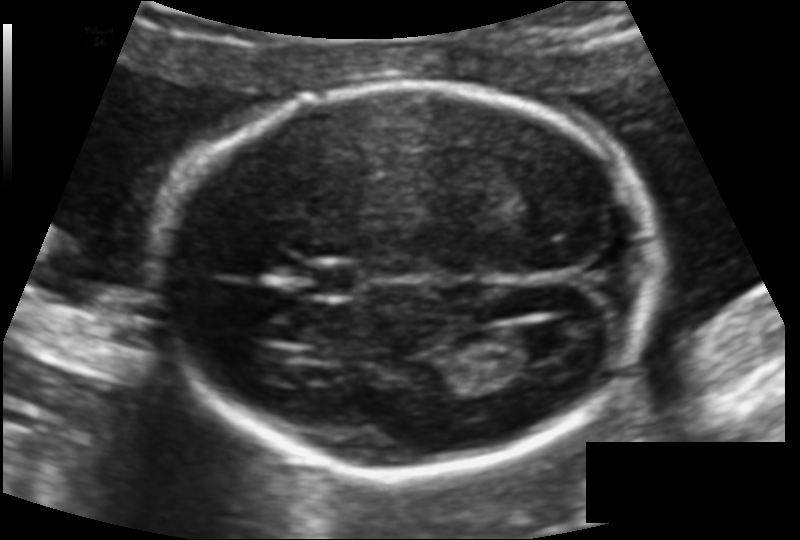
From this fetal ultrasound, estimate the head circumference (image width 93.9 mm).

Head circumference: 169.6 mm.